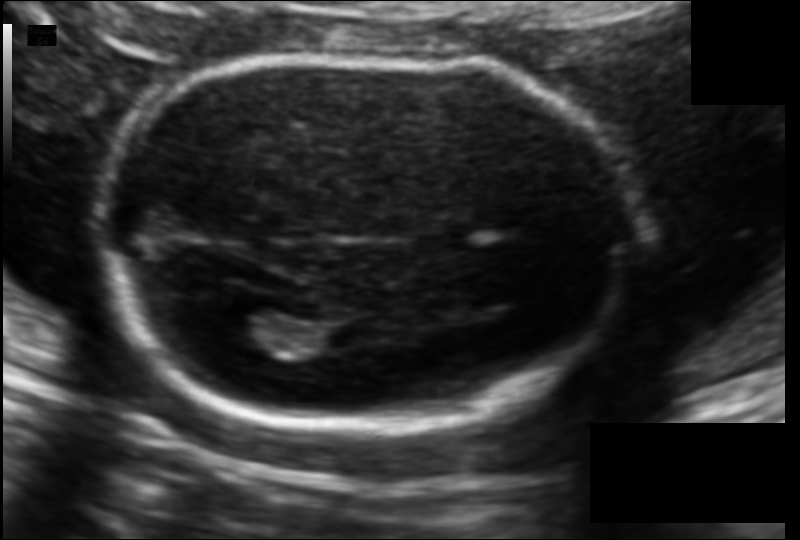
Fetal head ultrasound. Image width: 90.5 mm. Locate the fetal head and, if visible, the cavum septum pellucidum (CSP) and lateral ventricle (LV). Give bounding boxes as [x1,y1,x2,y2].

Head: [95,57,642,429]
Lateral ventricle: [210,299,294,359]